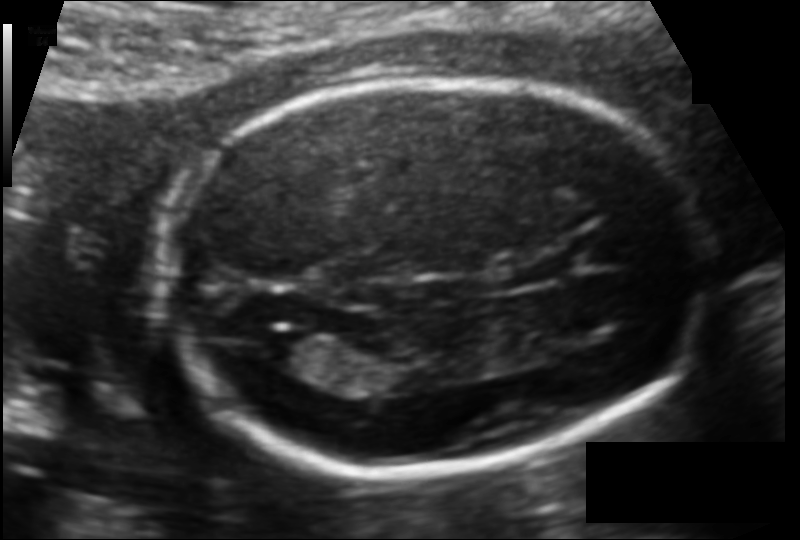
Fetal head ultrasound. Image width: 87.1 mm. Locate the fetal head and, if visible, the cavum septum pellucidum (CSP) and lateral ventricle (LV). Give bounding boxes as [x1,y1,x2,y2].

Head: [158,78,704,472]
CSP: [513,254,564,287]
Lateral ventricle: [254,331,324,367]